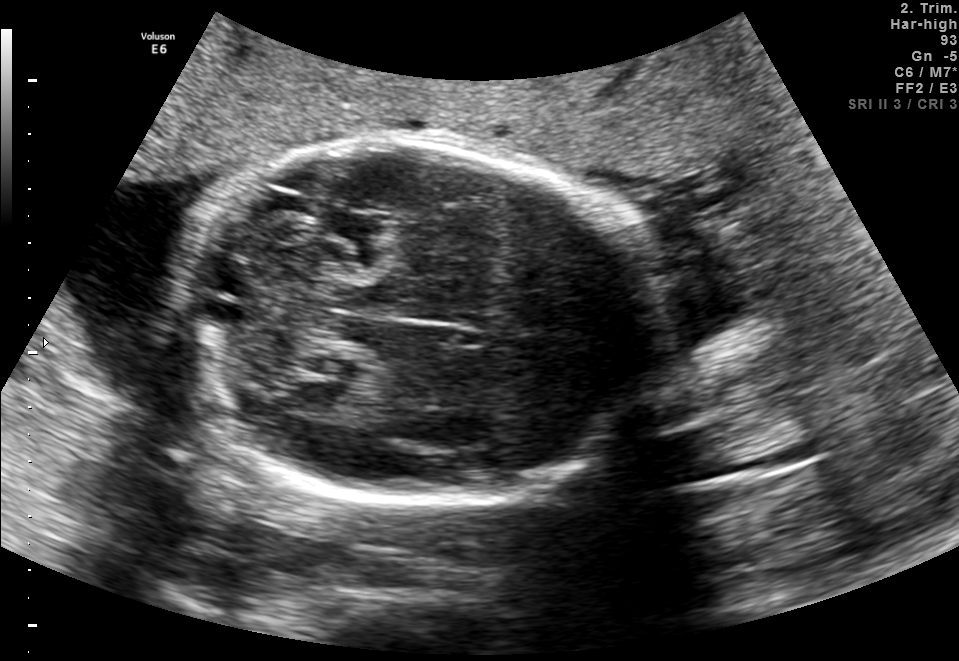
Fetal brain, trans-cerebellum plane. Locate the fetal head.

Head: [175,140,644,503]